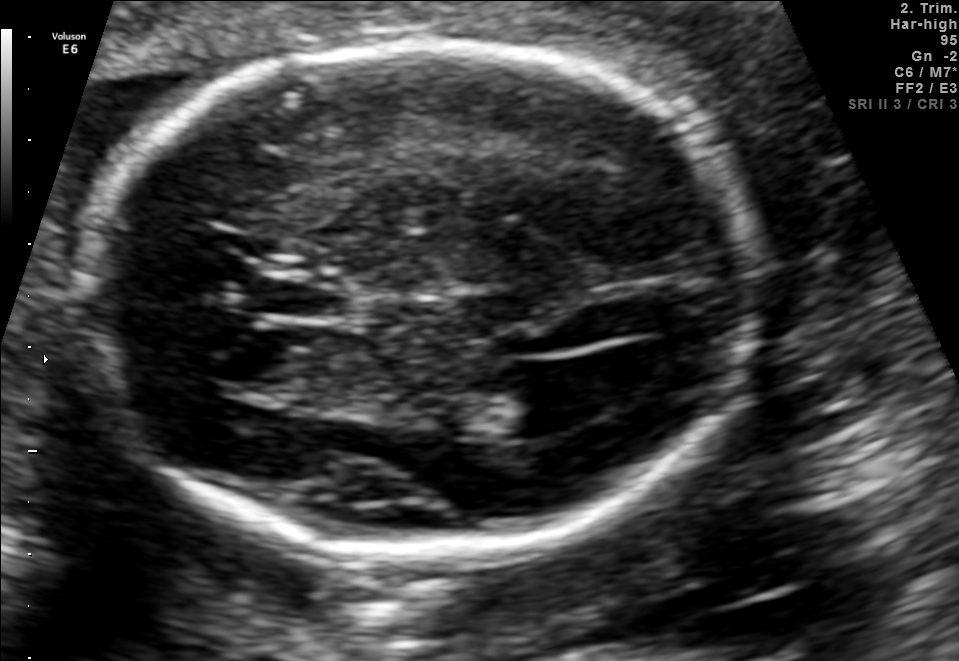
Fetal brain, trans-ventricular plane. Where is the fetal head?

Head bounding box: [67,32,772,571]